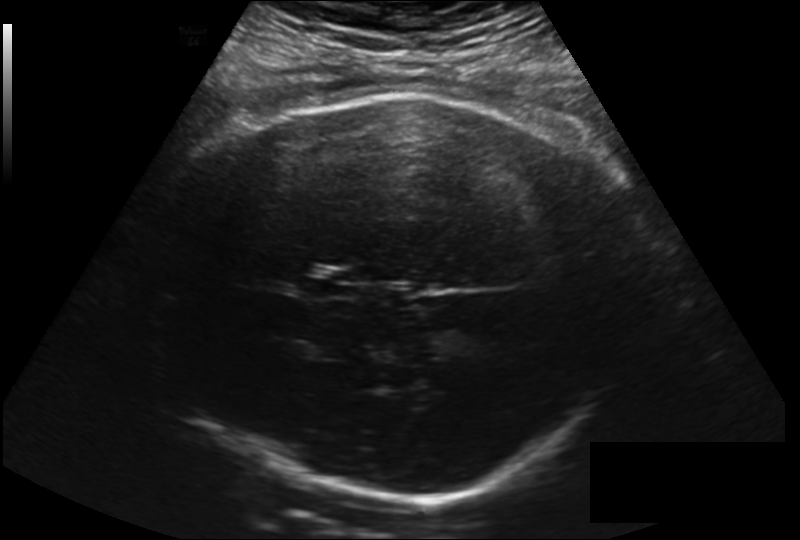
Fetal head ultrasound. Image width: 179.8 mm. Locate the fetal head.

Head: [155,91,628,504]